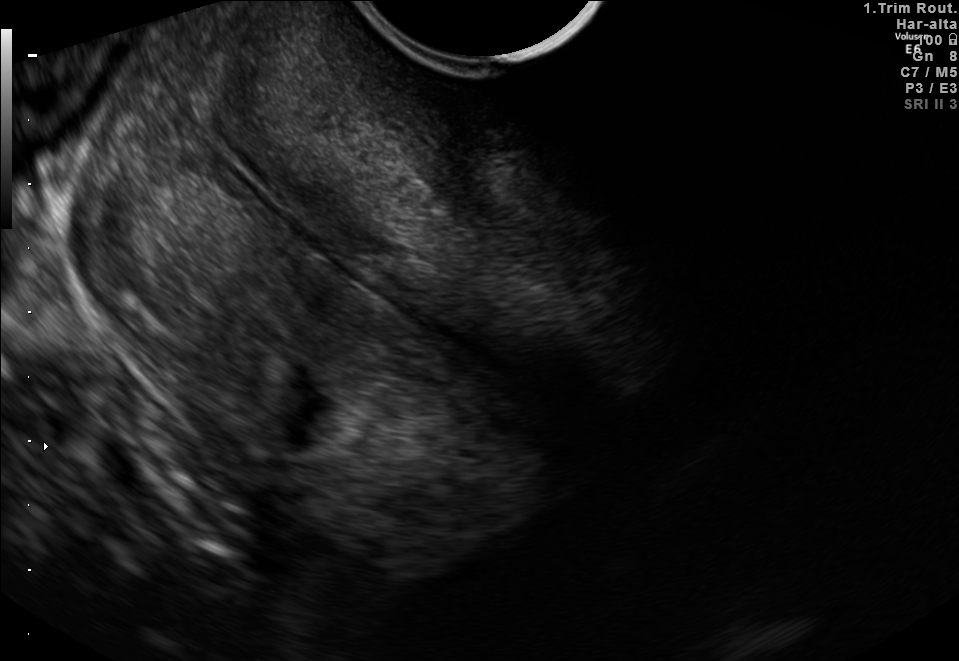
This is a 2D ultrasound frame. Does it show fetal abdomen, fetal brain, fetal femur, fetal thorax, maternal cervix, or other? If it's fetal brain and one of the three standard brain planes (trans-thalamic, trans-cerebellum, trans-ventricular), name which.

Maternal cervix